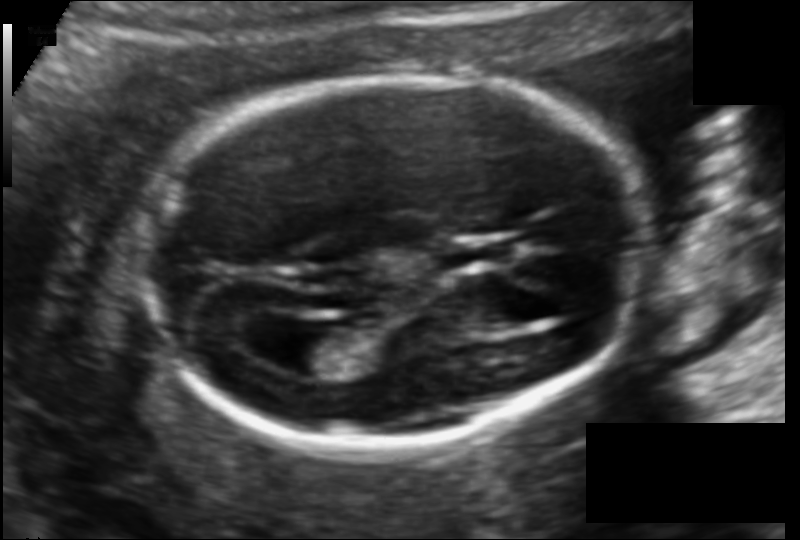
Fetal head ultrasound. Image width: 91.5 mm. Locate the cavum septum pellucidum.

CSP: [441,237,507,273]